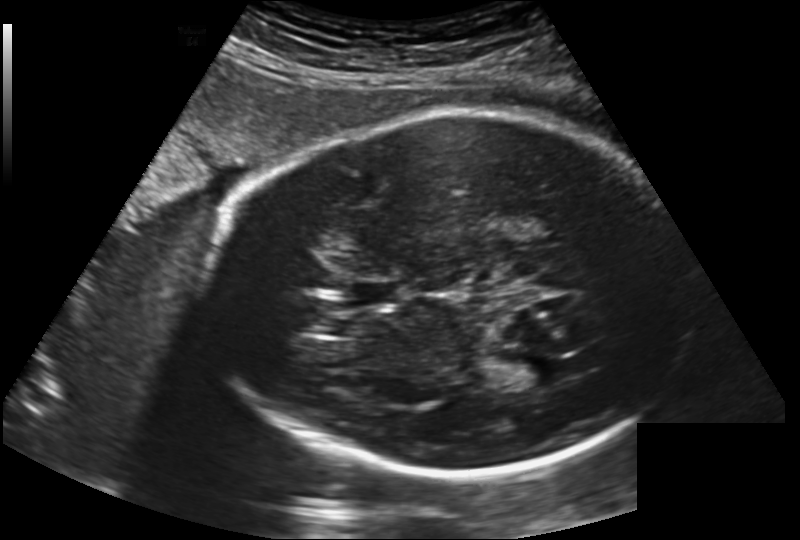
Fetal head ultrasound. Image width: 161.7 mm. Locate the fetal head.

Head: [207,111,685,476]